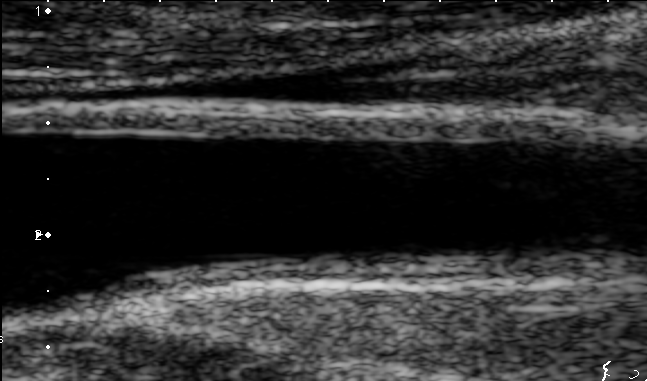
Which standard ultrasound plane is shown: fetal abdomen, fetal brain, fetal femur, fetal thorax, maternal cervix, or other? If it's fetal brain and one of the three standard brain planes (trans-thalamic, trans-cerebellum, trans-ventricular), name which.

Other